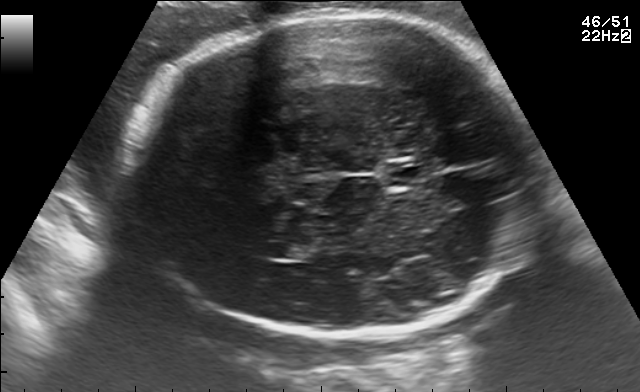
In this fetal brain, trans-thalamic plane, give the bounding box of the lateral ventricle.

[261,240,312,260]